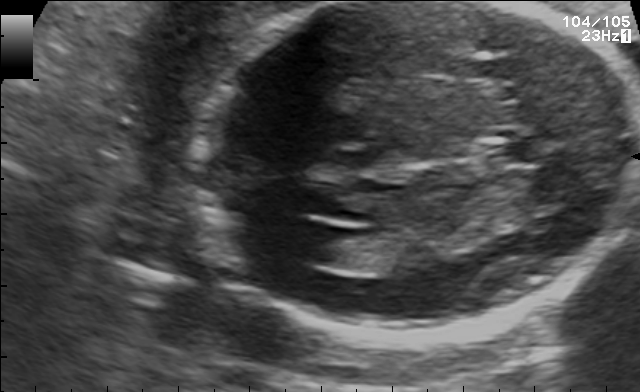
Fetal brain, trans-ventricular plane. Locate the lateral ventricle.

Lateral ventricle: [278,215,349,268]